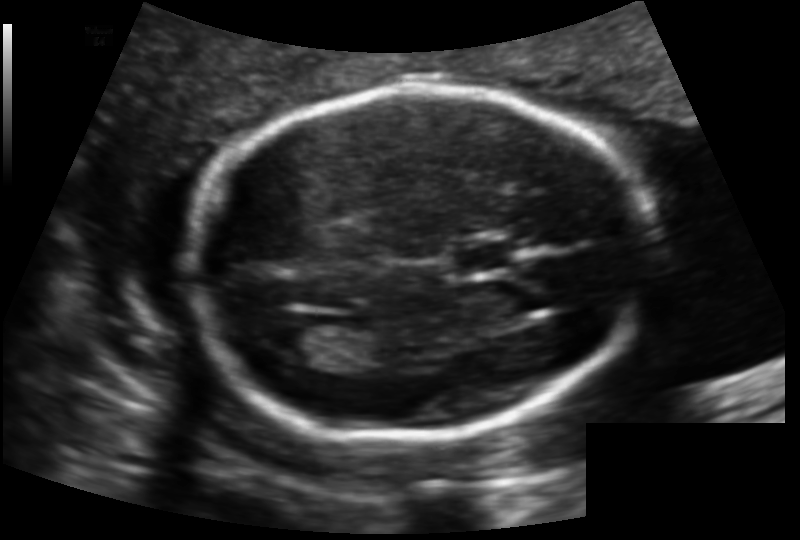
Fetal head ultrasound. Image width: 103.4 mm. Give [x1,y1,x2,y2] bounding boxes for each visible structure among: fetal head, CSP, LV.

Head: [189,86,652,435]
CSP: [450,239,514,277]
Lateral ventricle: [267,319,333,368]